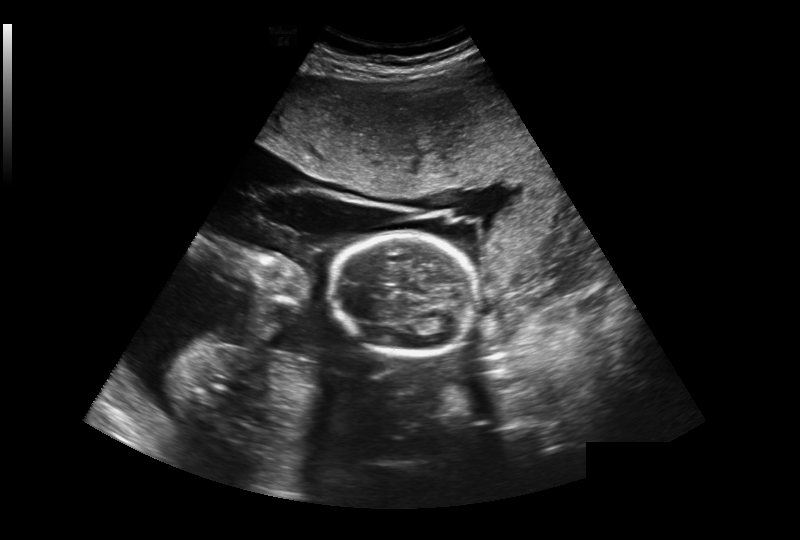
In this fetal head ultrasound, give the bounding box of the cavum septum pellucidum. Image width: 314.6 mm.

[370,282,397,298]